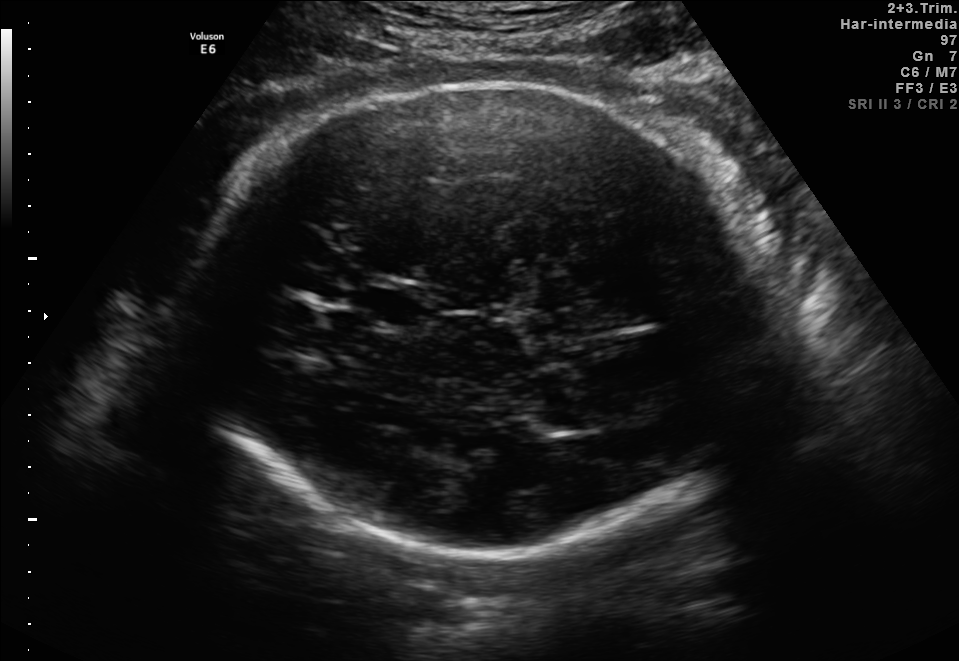
In this fetal brain, trans-thalamic plane, give bounding boxes for the head outline, cavum septum pellucidum (CSP), and lateral ventricle (LV), where visible.

Head: [186,85,785,562]
CSP: [364,286,416,325]
Lateral ventricle: [532,403,607,435]